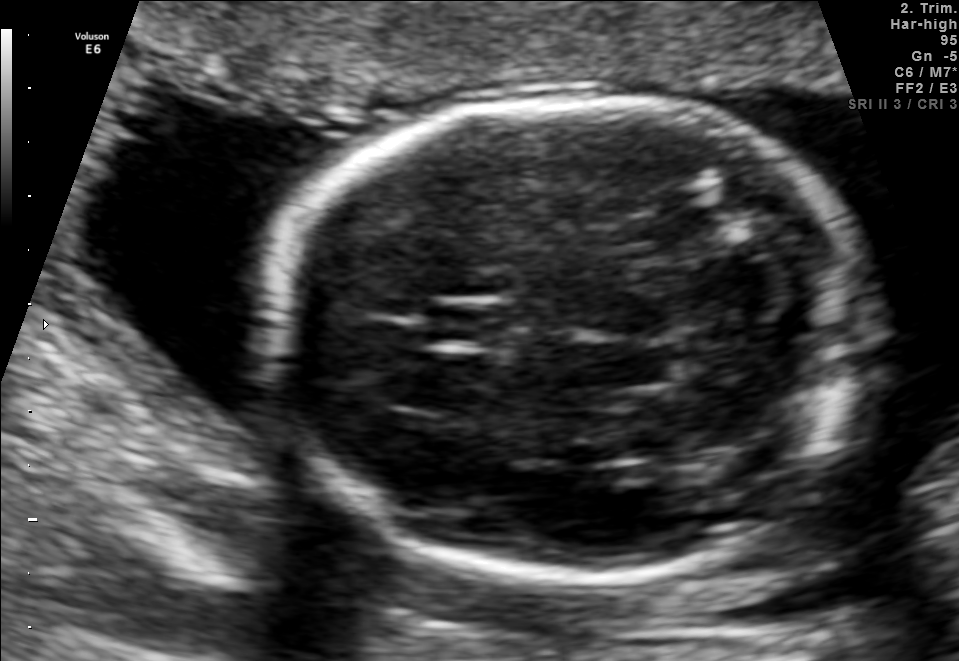
Classify this ultrasound image as one of these — fetal abdomen, fetal brain, fetal femur, fetal thorax, maternal cervix, or other. If it's fetal brain and one of the three standard brain planes (trans-thalamic, trans-cerebellum, trans-ventricular), name which.

Fetal brain (trans-cerebellum plane)